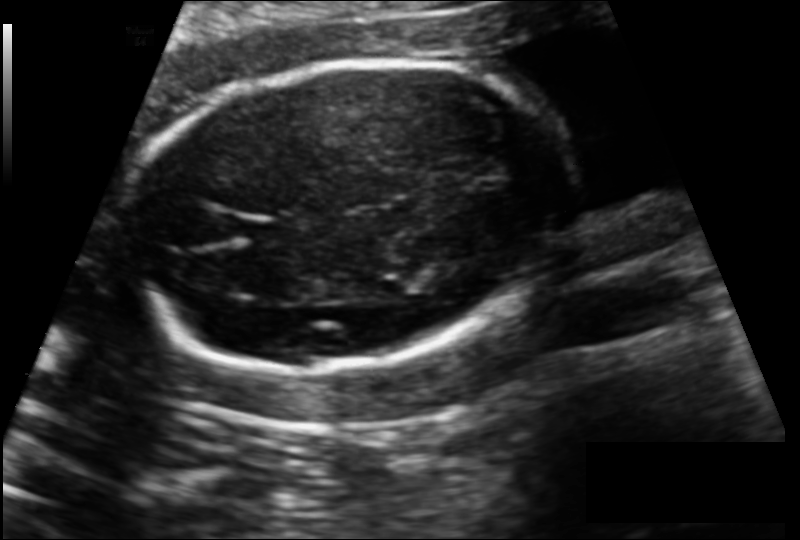
In this fetal head ultrasound, give the bounding box of the fetal head. Image width: 111.1 mm.

[124,59,569,370]